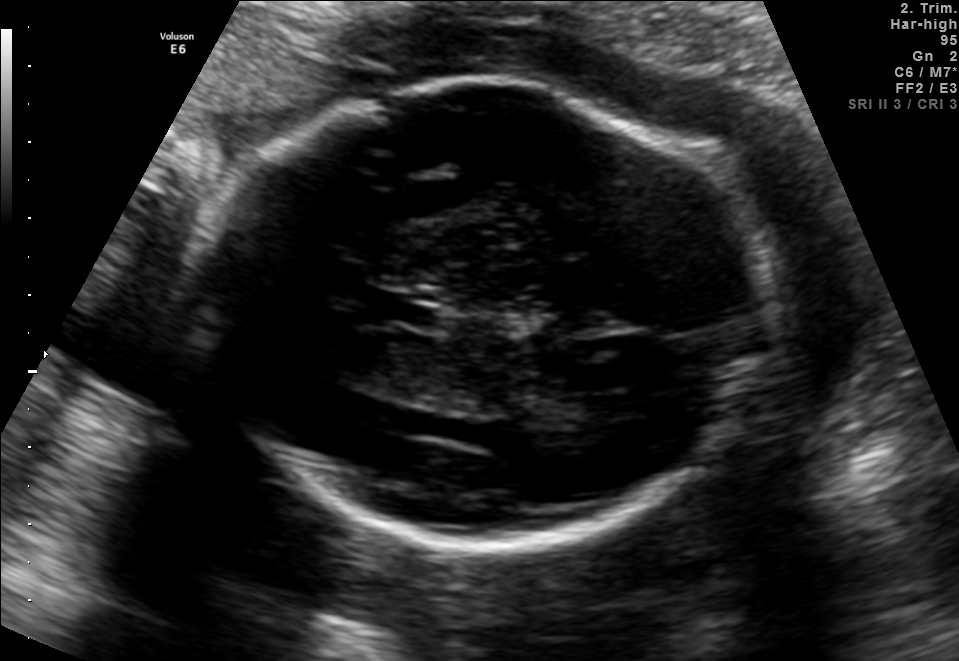
Fetal brain, trans-thalamic plane. Where is the cavum septum pellucidum?

CSP bounding box: [370,289,441,328]